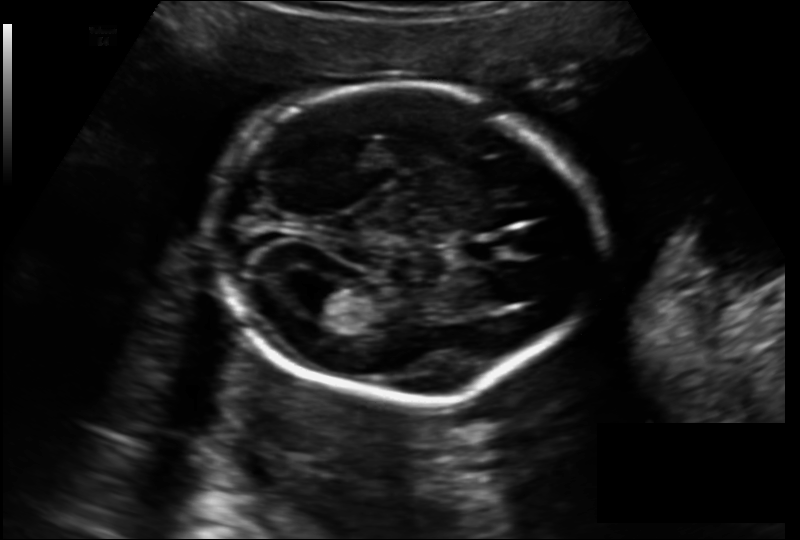
Fetal head ultrasound. Image width: 125.9 mm. Locate the fetal head and, if visible, the cavum septum pellucidum (CSP) and lateral ventricle (LV). Give bounding boxes as [x1,y1,x2,y2].

Head: [208,87,592,403]
CSP: [461,237,505,264]
Lateral ventricle: [280,264,355,329]